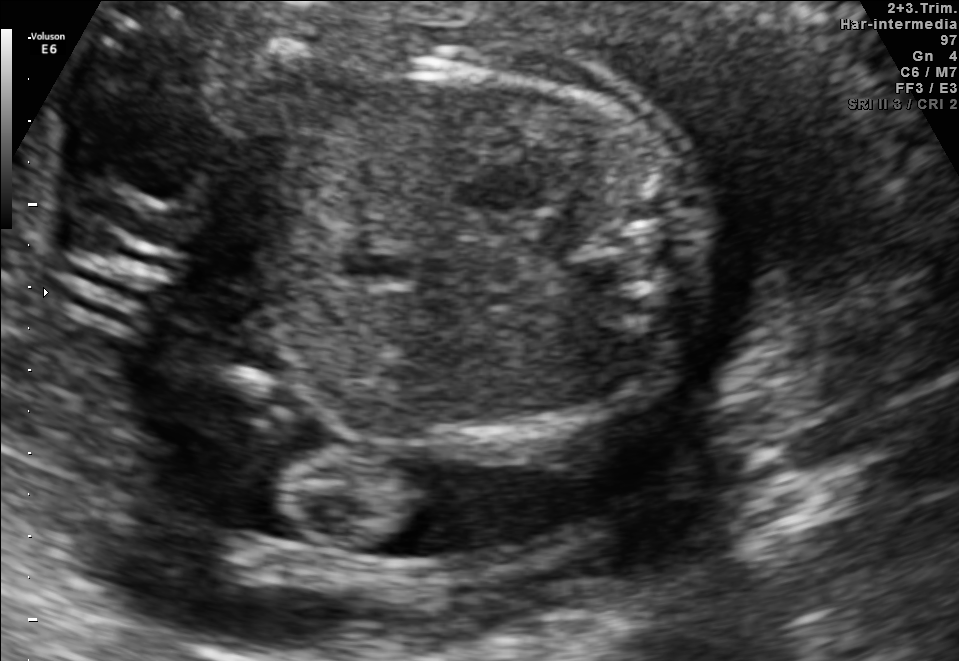
Identify the standard plane in this ultrasound image: fetal abdomen, fetal brain, fetal femur, fetal thorax, maternal cervix, or other. If it's fetal brain and one of the three standard brain planes (trans-thalamic, trans-cerebellum, trans-ventricular), name which.

Other